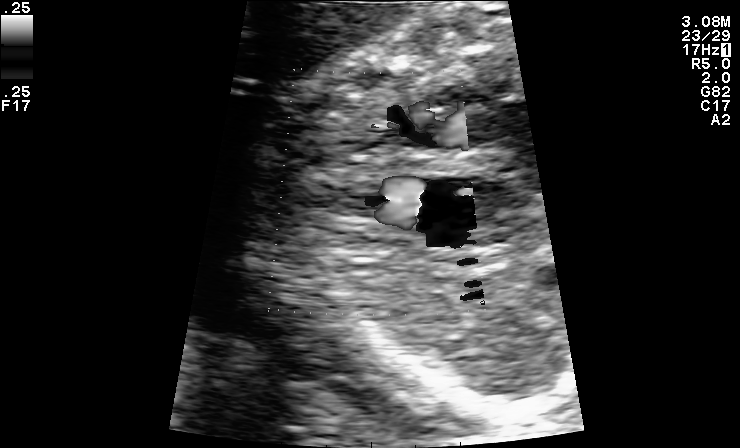
This is a 2D ultrasound frame. Does it show fetal abdomen, fetal brain, fetal femur, fetal thorax, maternal cervix, or other? If it's fetal brain and one of the three standard brain planes (trans-thalamic, trans-cerebellum, trans-ventricular), name which.

Other